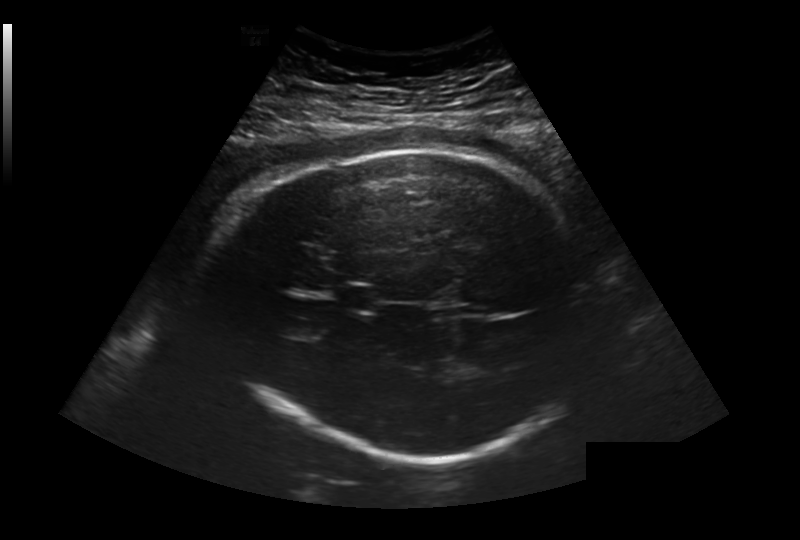
From this fetal ultrasound, estimate the head circumference (image width 224.9 mm).

Head circumference: 316.5 mm.